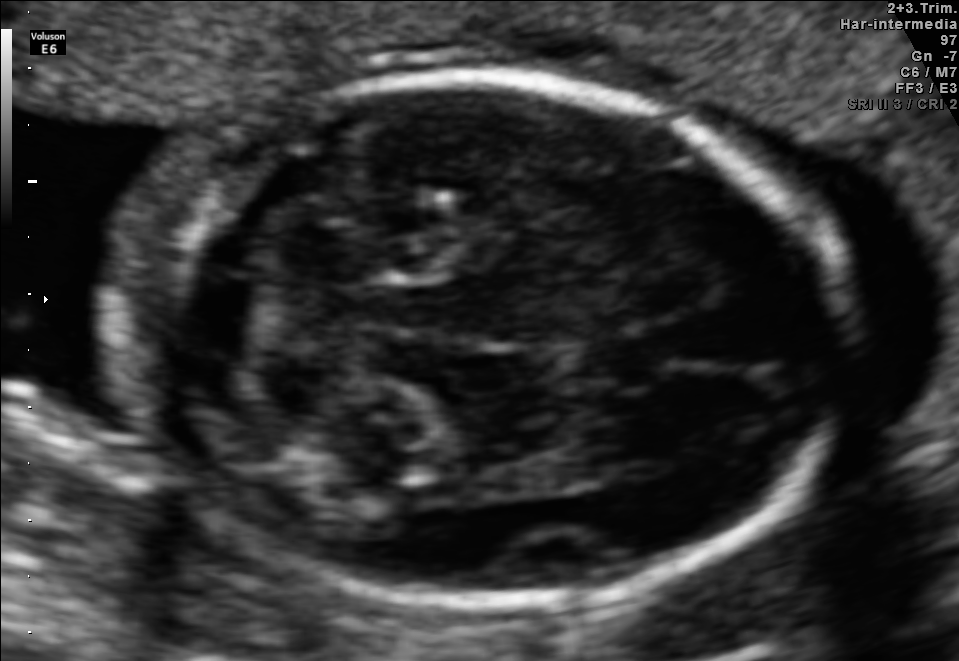
In this fetal brain, trans-cerebellum plane, give bounding boxes for the head outline, cavum septum pellucidum (CSP), and lateral ventricle (LV), where visible.

Head: [121,75,838,608]
CSP: [573,326,665,390]